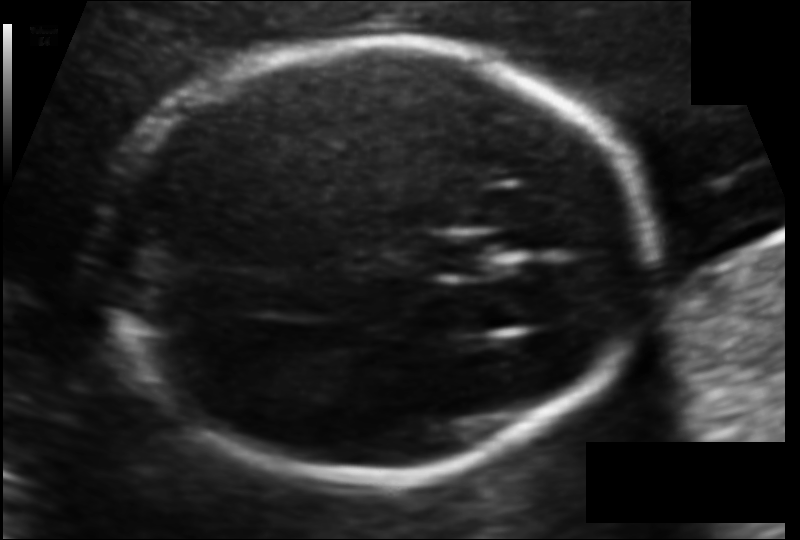
Fetal head ultrasound. Image width: 83.5 mm. Locate the fetal head and, if visible, the cavum septum pellucidum (CSP) and lateral ventricle (LV). Give bounding boxes as [x1,y1,x2,y2].

Head: [105,41,650,480]
CSP: [429,235,497,278]